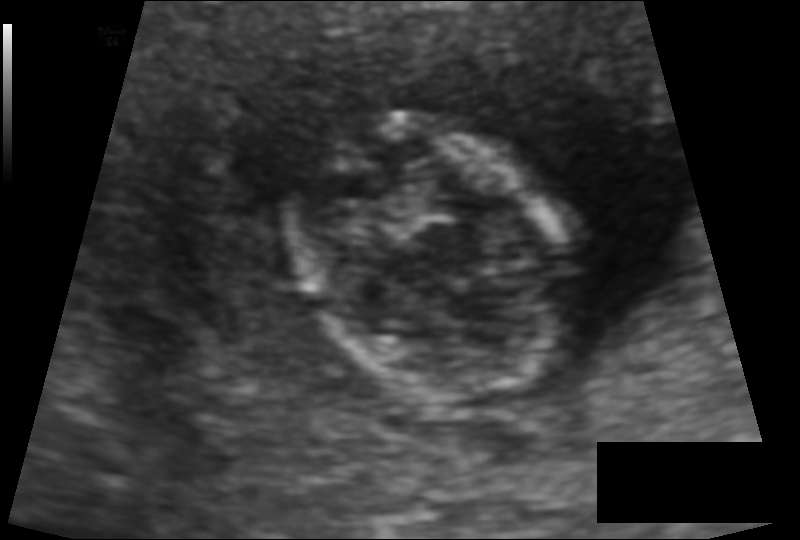
Estimate the fetal head circumference from this 2D ultrasound.

Head circumference: 79.3 mm (image width 72.9 mm).